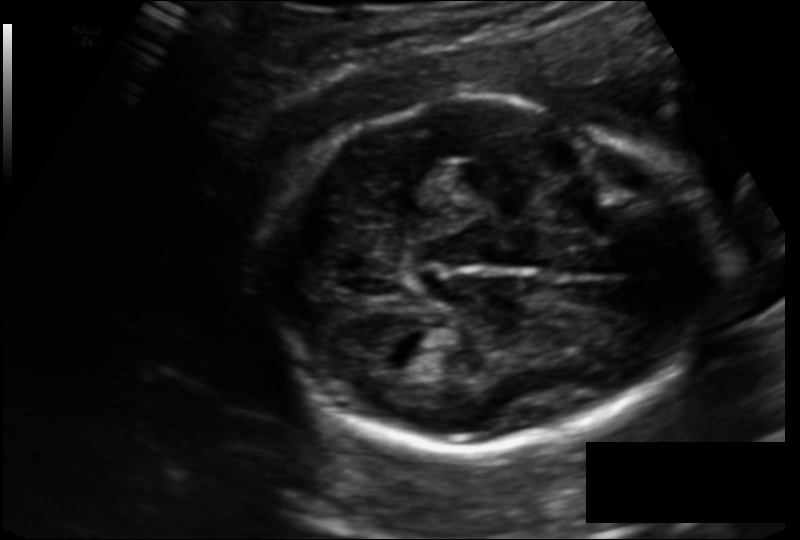
Fetal head ultrasound. Image width: 107.7 mm. Where is the fetal head?

Head bounding box: [259,97,711,454]